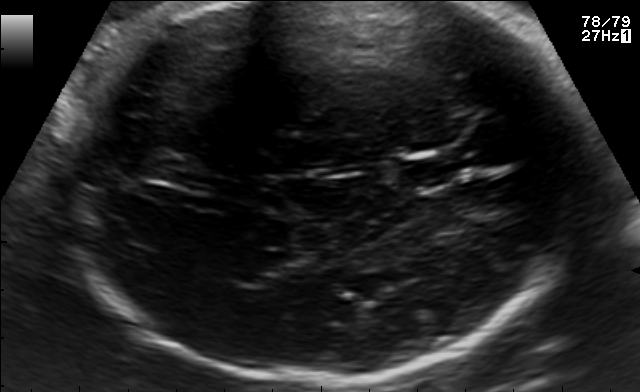
In this fetal brain, trans-thalamic plane, give the bounding box of the fetal head.

[57,2,607,384]